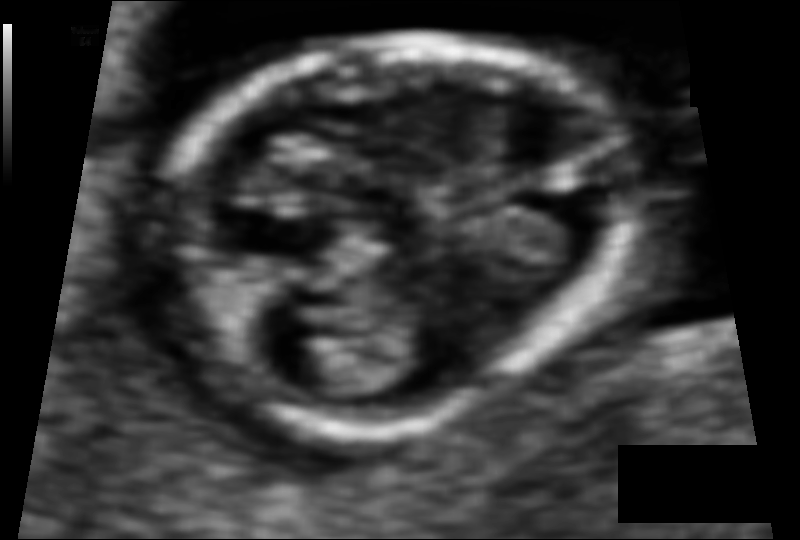
What is the fetal head circumference? Image width is 47.7 mm.

85.4 mm